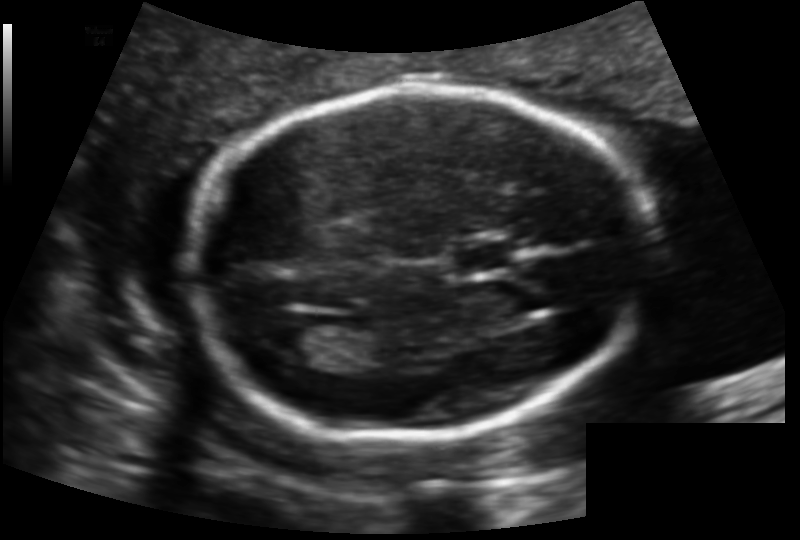
Fetal head ultrasound. Image width: 103.4 mm. Locate the fetal head and, if visible, the cavum septum pellucidum (CSP) and lateral ventricle (LV). Give bounding boxes as [x1,y1,x2,y2].

Head: [189,86,652,435]
CSP: [450,239,514,277]
Lateral ventricle: [267,319,333,368]